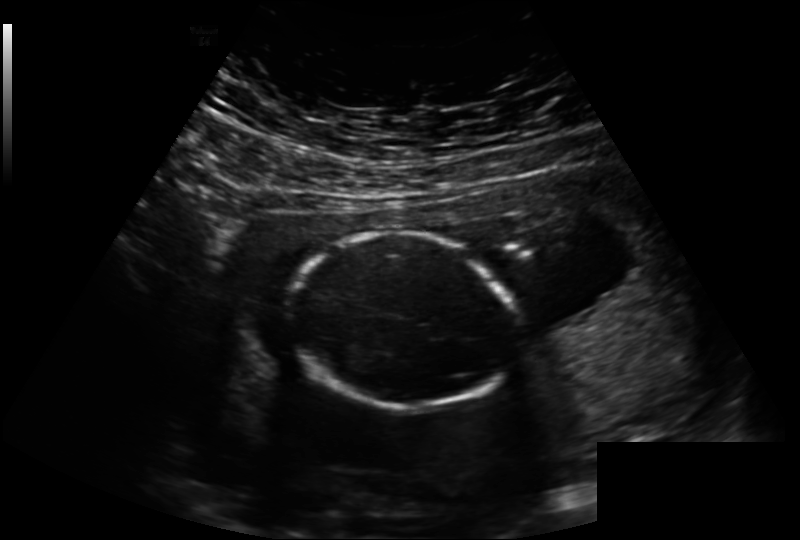
In this fetal head ultrasound, give bounding boxes for the head outline, cavum septum pellucidum (CSP), and lateral ventricle (LV), where visible. Image width: 177.0 mm.

Head: [290,232,518,409]